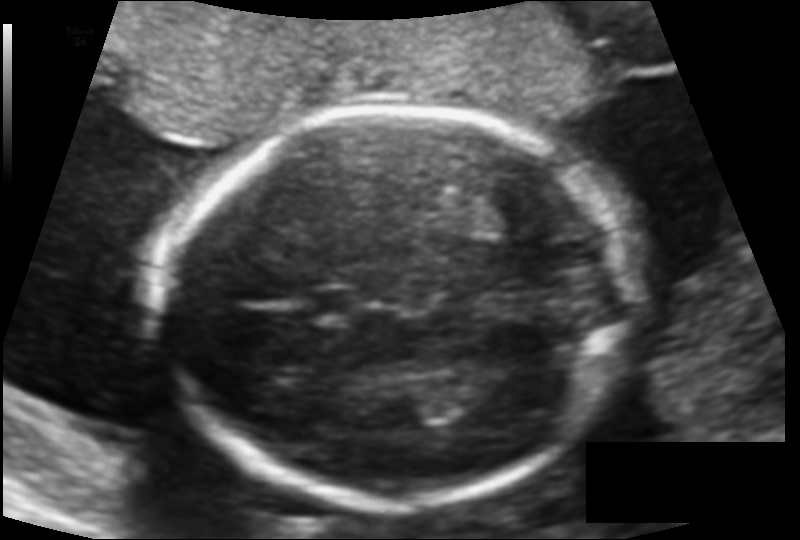
Estimate the fetal head circumference from this 2D ultrasound.

Head circumference: 169.7 mm (image width 97.0 mm).